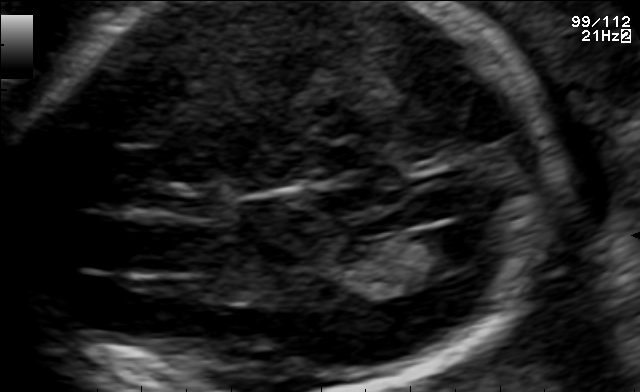
In this fetal brain, trans-ventricular plane, give the bounding box of the cavum septum pellucidum.

[177,188,221,216]